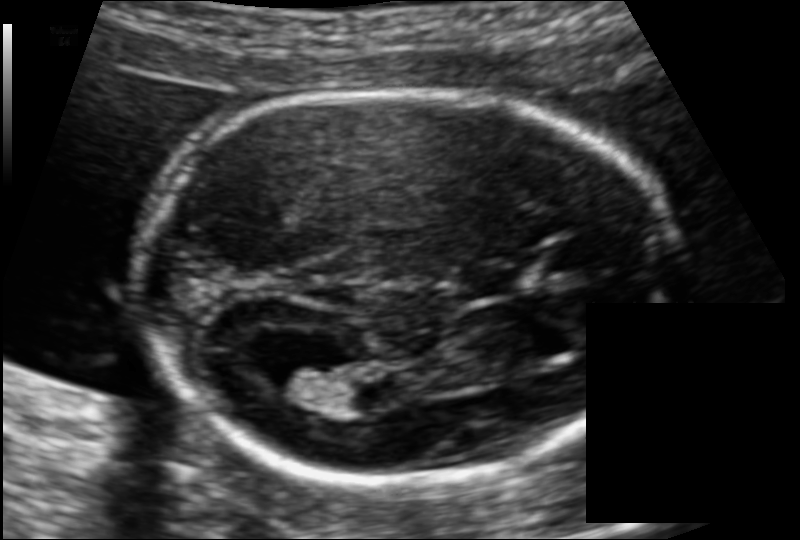
Fetal head ultrasound. Image width: 85.1 mm. Locate the fetal head.

Head: [134,91,677,478]